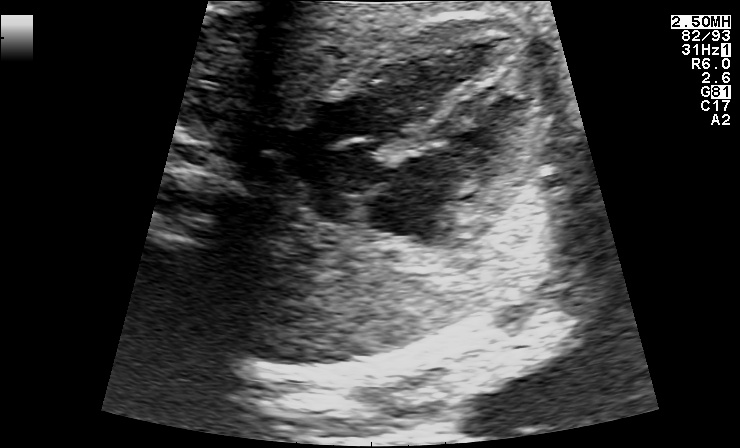
This is a 2D ultrasound frame. Does it show fetal abdomen, fetal brain, fetal femur, fetal thorax, maternal cervix, or other? If it's fetal brain and one of the three standard brain planes (trans-thalamic, trans-cerebellum, trans-ventricular), name which.

Fetal thorax